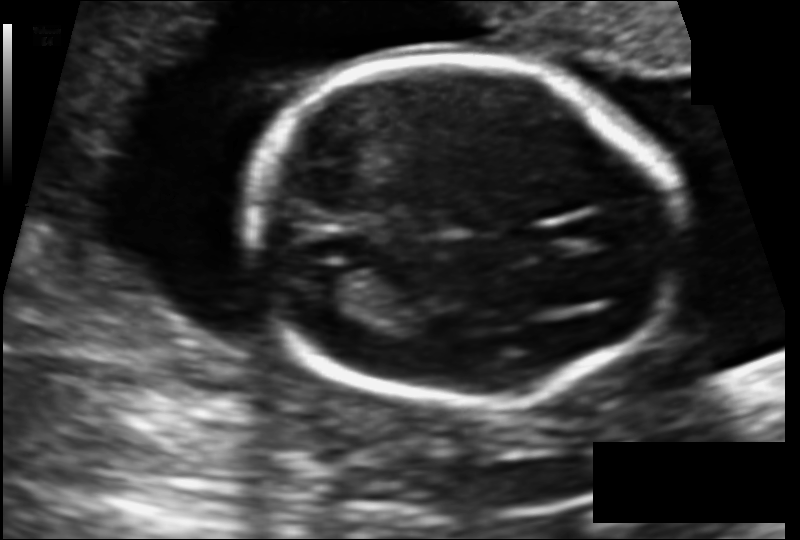
From this fetal ultrasound, estimate the head circumference (image width 96.7 mm).

Head circumference: 153.8 mm.